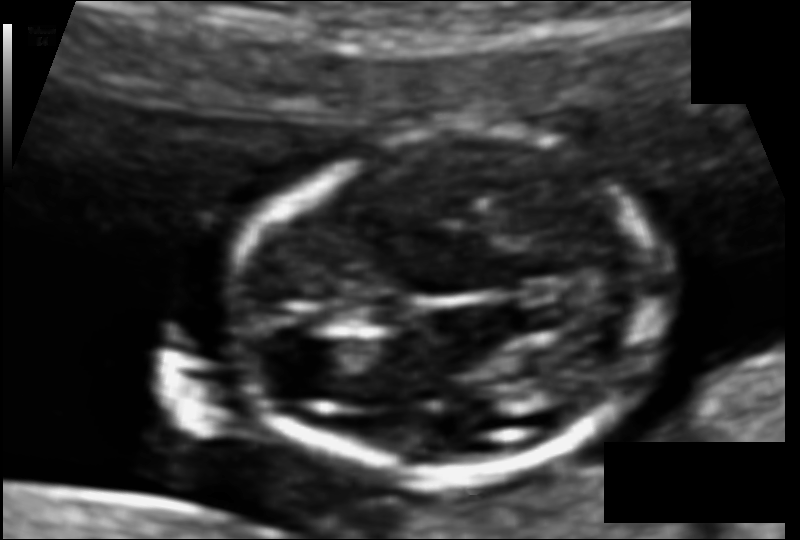
In this fetal head ultrasound, give the bounding box of the fetal head. Image width: 60.3 mm.

[232,132,665,473]